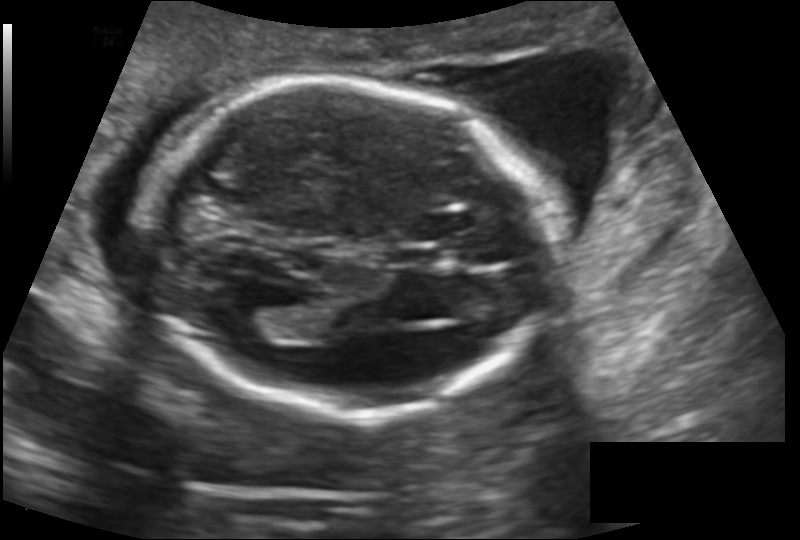
From this fetal ultrasound, estimate the head circumference (image width 116.4 mm).

Head circumference: 175.0 mm.